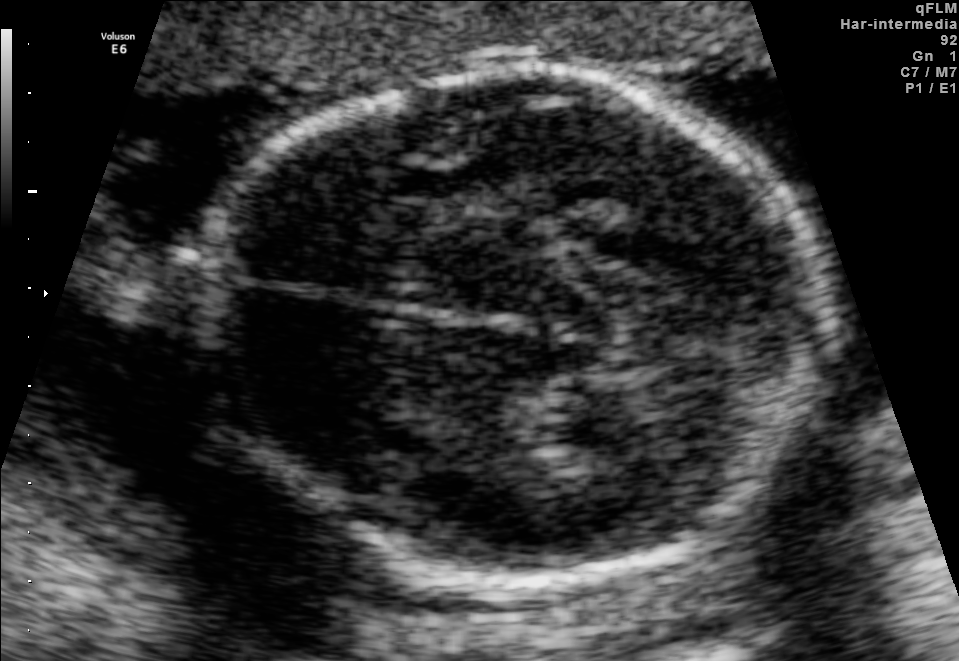
Fetal brain, trans-thalamic plane. Give [x1,y1,x2,y2] bounding boxes for each visible structure among: fetal head, CSP, LV.

Head: [209,70,834,583]
Lateral ventricle: [541,377,686,467]